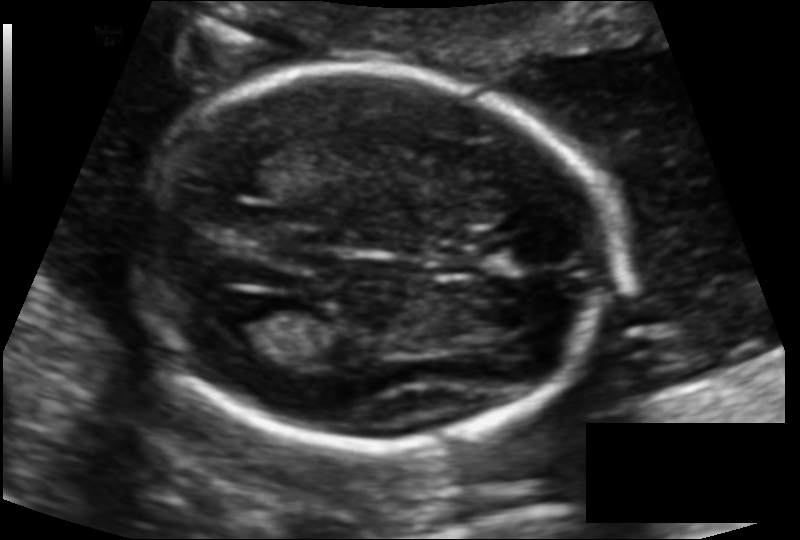
Fetal head ultrasound. Image width: 93.4 mm. Give [x1,y1,x2,y2] bounding boxes for each visible structure among: fetal head, CSP, LV.

Head: [131,65,612,446]
Lateral ventricle: [216,293,298,354]